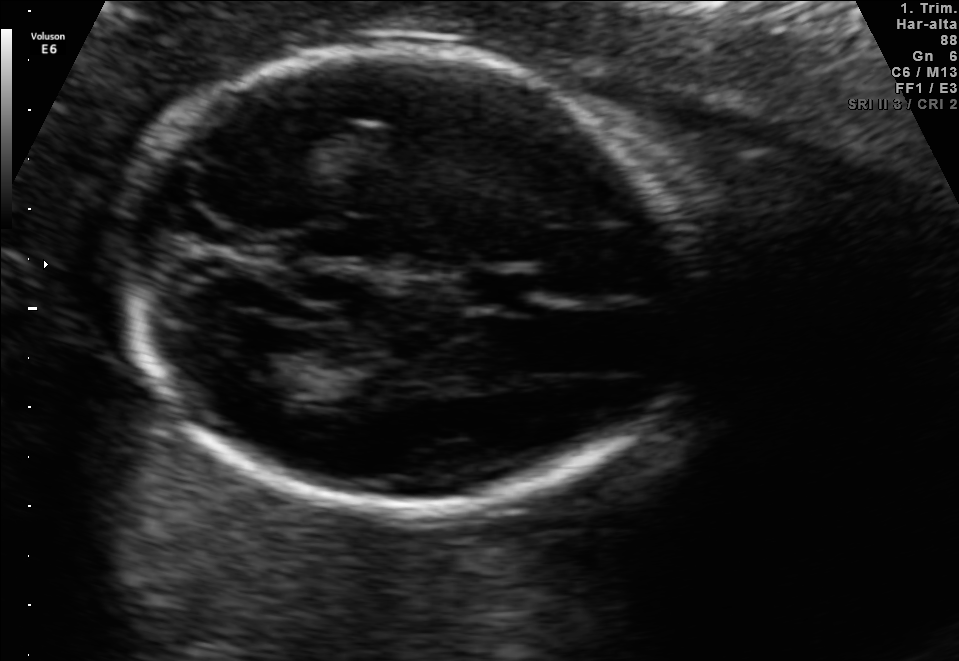
Fetal brain, trans-thalamic plane. Locate the fetal head and, if visible, the cavum septum pellucidum (CSP) and lateral ventricle (LV). Give bounding boxes as [x1,y1,x2,y2].

Head: [111,47,702,512]
CSP: [464,273,531,307]
Lateral ventricle: [227,339,321,404]